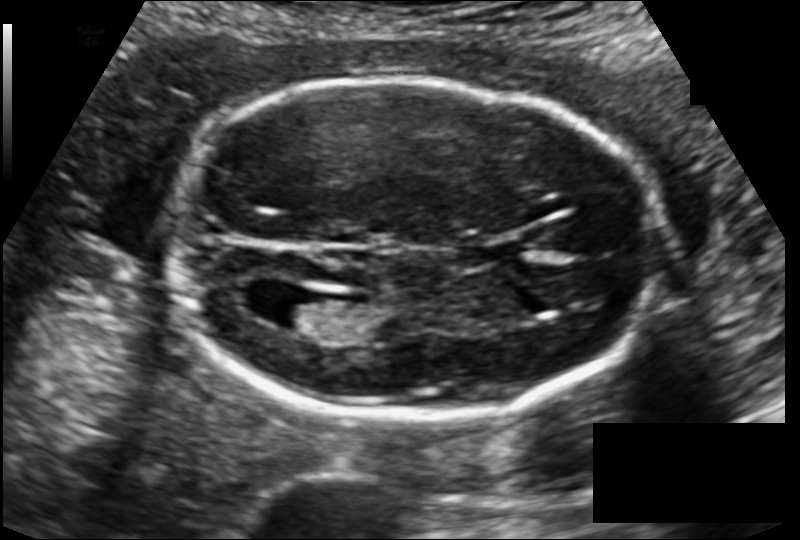
Fetal head ultrasound. Image width: 103.4 mm. Locate the cavum septum pellucidum.

CSP: [462,231,528,271]